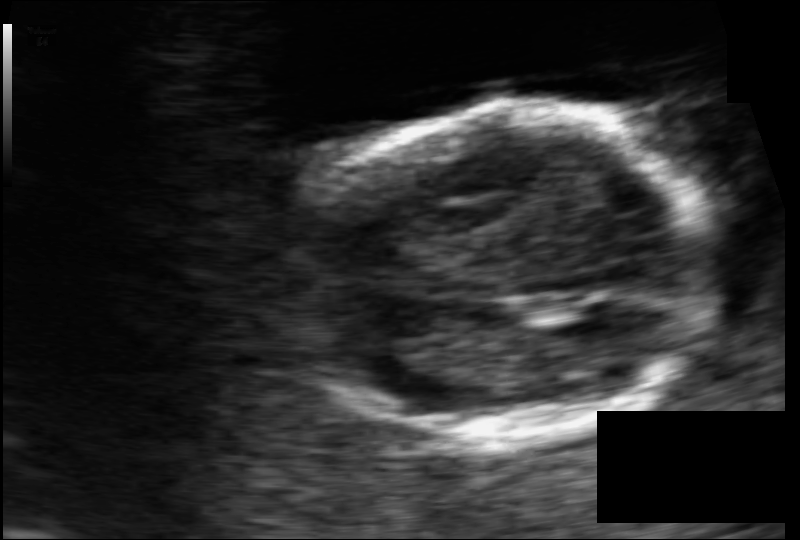
Estimate the fetal head circumference from this 2D ultrasound. Image width: 67.0 mm.

Head circumference: 103.9 mm.